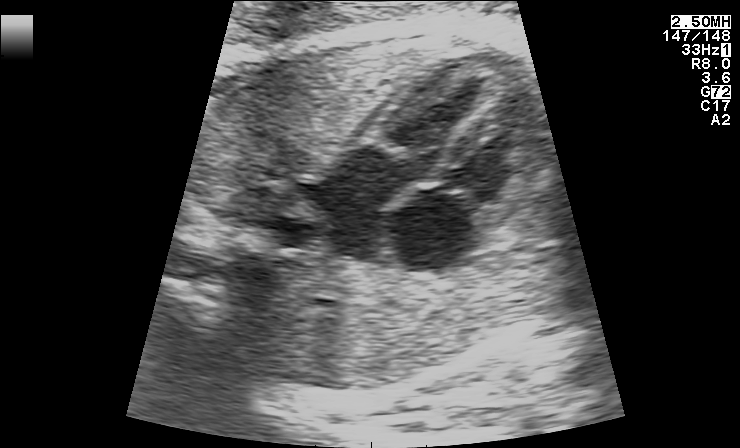
Identify the standard plane in this ultrasound image: fetal abdomen, fetal brain, fetal femur, fetal thorax, maternal cervix, or other. If it's fetal brain and one of the three standard brain planes (trans-thalamic, trans-cerebellum, trans-ventricular), name which.

Fetal thorax